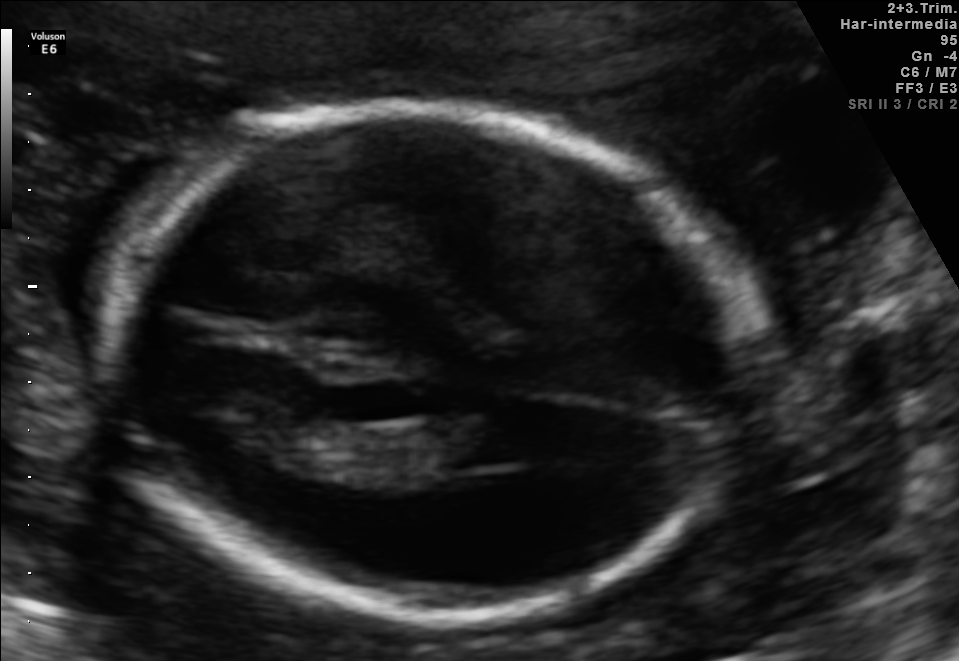
Fetal brain, trans-thalamic plane. Locate the fetal head and, if visible, the cavum septum pellucidum (CSP) and lateral ventricle (LV). Give bounding boxes as [x1,y1,x2,y2].

Head: [102,109,757,618]